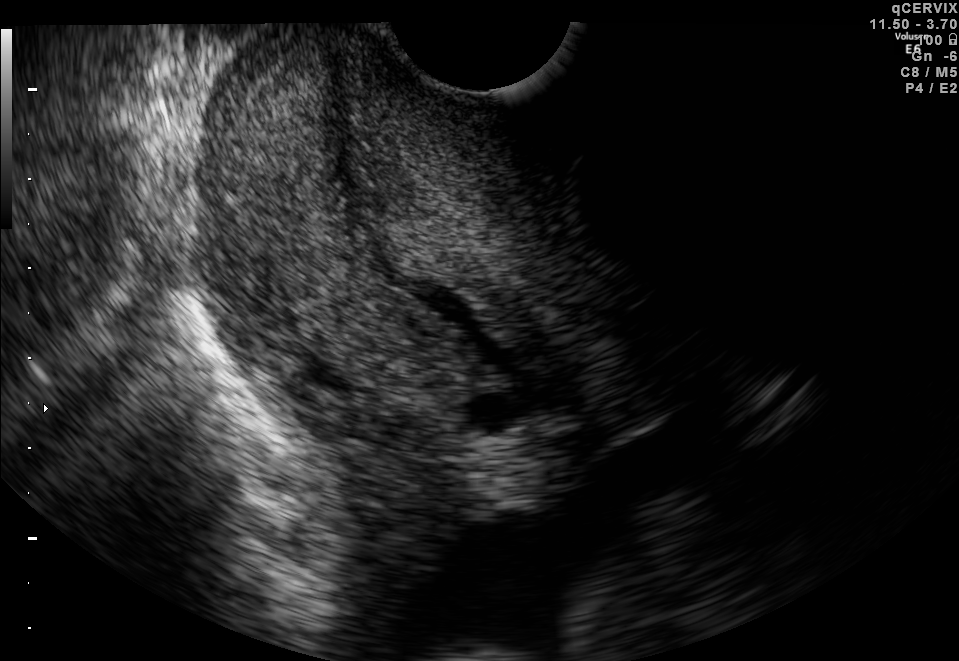
This is a 2D ultrasound frame. Does it show fetal abdomen, fetal brain, fetal femur, fetal thorax, maternal cervix, or other? If it's fetal brain and one of the three standard brain planes (trans-thalamic, trans-cerebellum, trans-ventricular), name which.

Maternal cervix